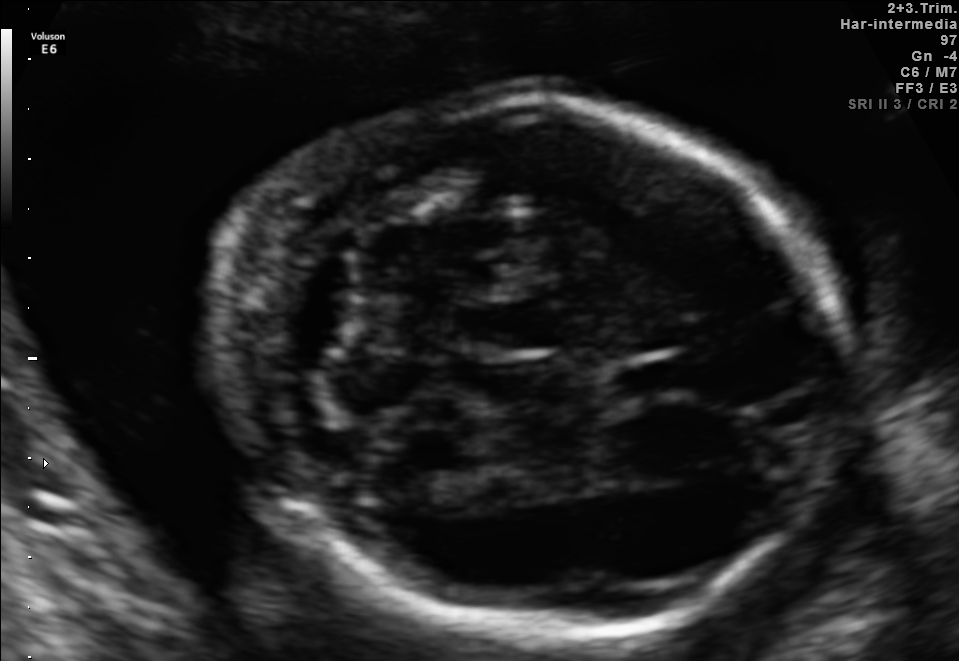
Fetal brain, trans-cerebellum plane. Where is the cavum septum pellucidum?

CSP bounding box: [608,348,696,410]